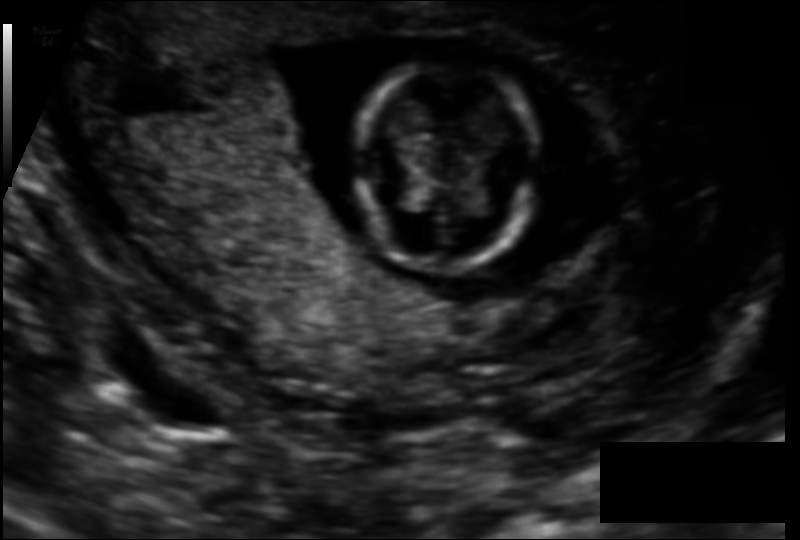
In this fetal head ultrasound, give bounding boxes for the head outline, cavum septum pellucidum (CSP), and lateral ventricle (LV), where visible. Image width: 88.1 mm.

Head: [355,61,538,271]